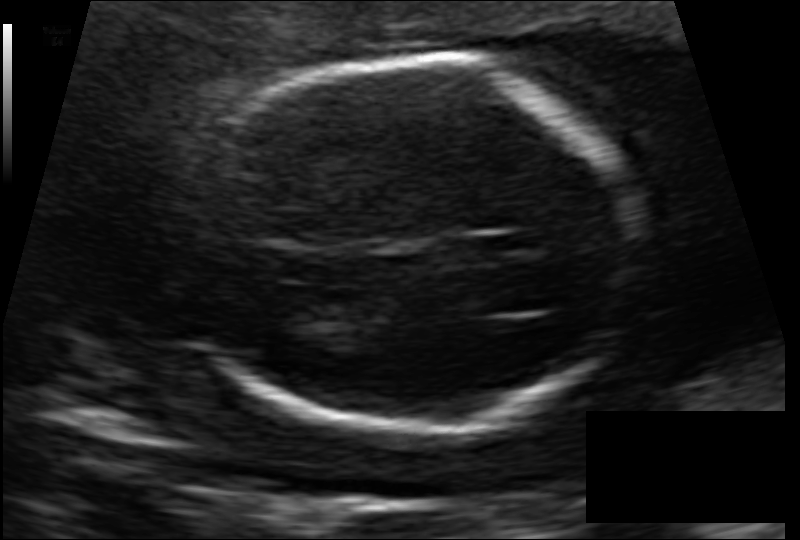
Estimate the fetal head circumference from this 2D ultrasound.

Head circumference: 173.8 mm (image width 103.2 mm).